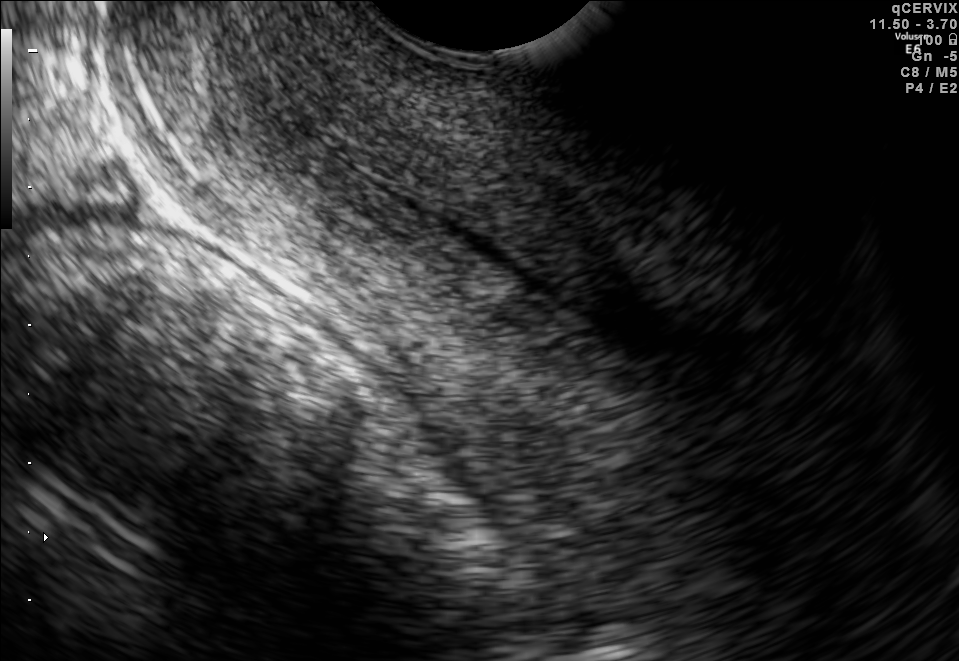
Which standard ultrasound plane is shown: fetal abdomen, fetal brain, fetal femur, fetal thorax, maternal cervix, or other? If it's fetal brain and one of the three standard brain planes (trans-thalamic, trans-cerebellum, trans-ventricular), name which.

Maternal cervix